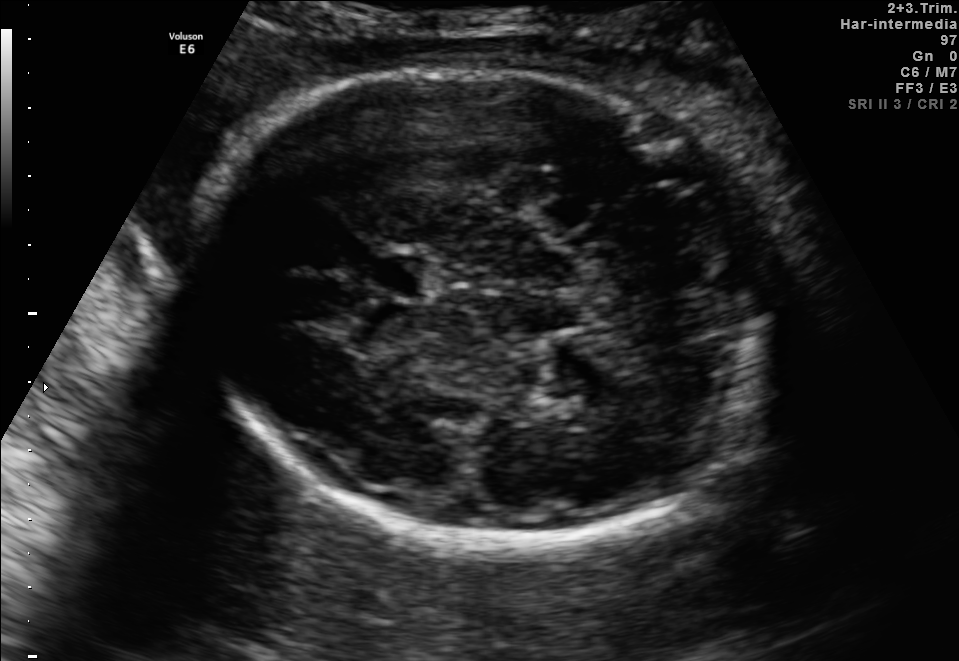
Fetal brain, trans-thalamic plane. Locate the cavum septum pellucidum.

CSP: [366,253,431,298]